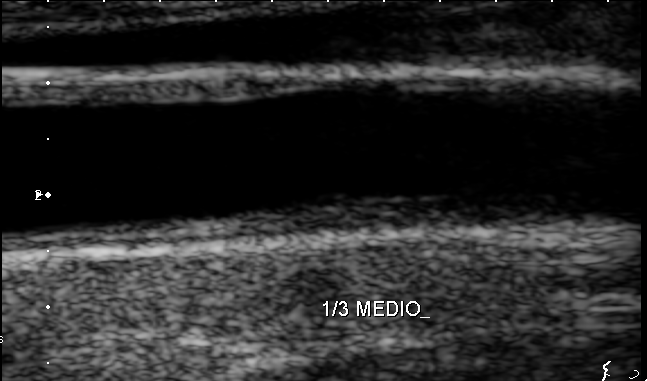
Which standard ultrasound plane is shown: fetal abdomen, fetal brain, fetal femur, fetal thorax, maternal cervix, or other? If it's fetal brain and one of the three standard brain planes (trans-thalamic, trans-cerebellum, trans-ventricular), name which.

Other